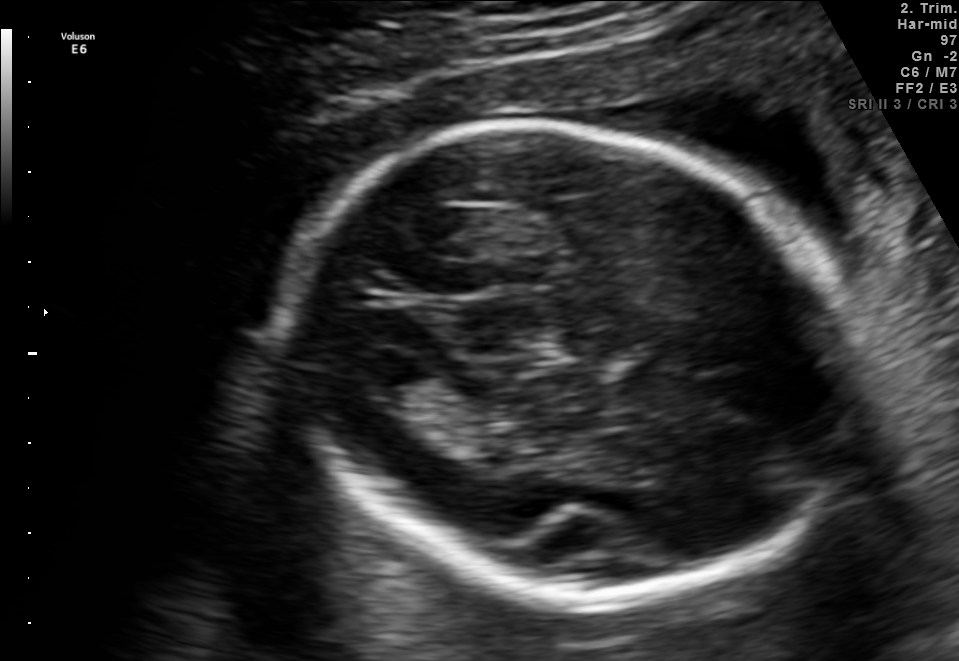
Fetal brain, trans-thalamic plane. Give [x1,y1,x2,y2] bounding boxes for each visible structure among: fetal head, CSP, LV.

Head: [288,123,861,604]
Lateral ventricle: [345,324,437,414]